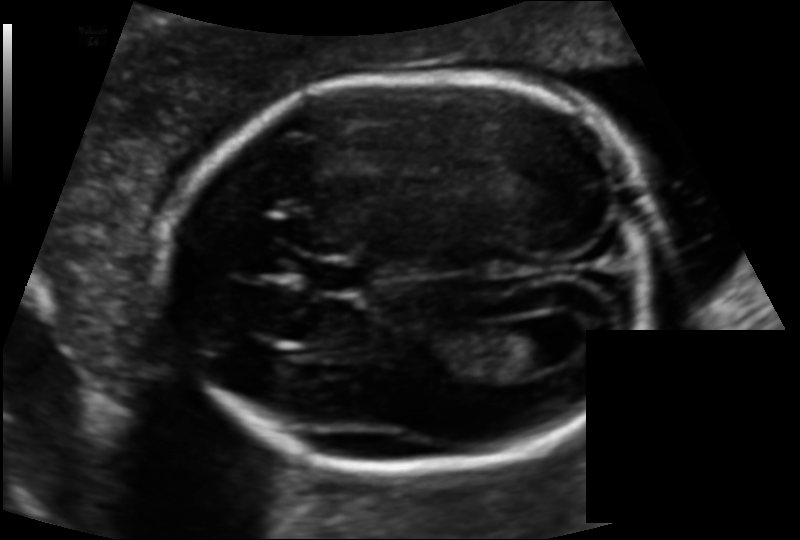
In this fetal head ultrasound, give bounding boxes for the head outline, cavum septum pellucidum (CSP), and lateral ventricle (LV), where visible. Image width: 95.5 mm.

Head: [165,74,655,473]
CSP: [305,255,371,295]
Lateral ventricle: [490,317,567,378]